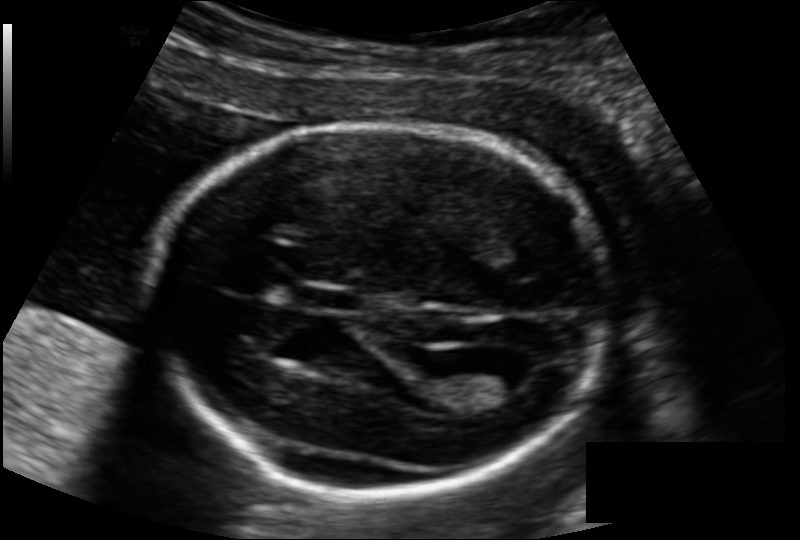
Measure the fetal head circumference shown in this ultrasound image. Image width: 106.7 mm.

Head circumference: 176.4 mm.